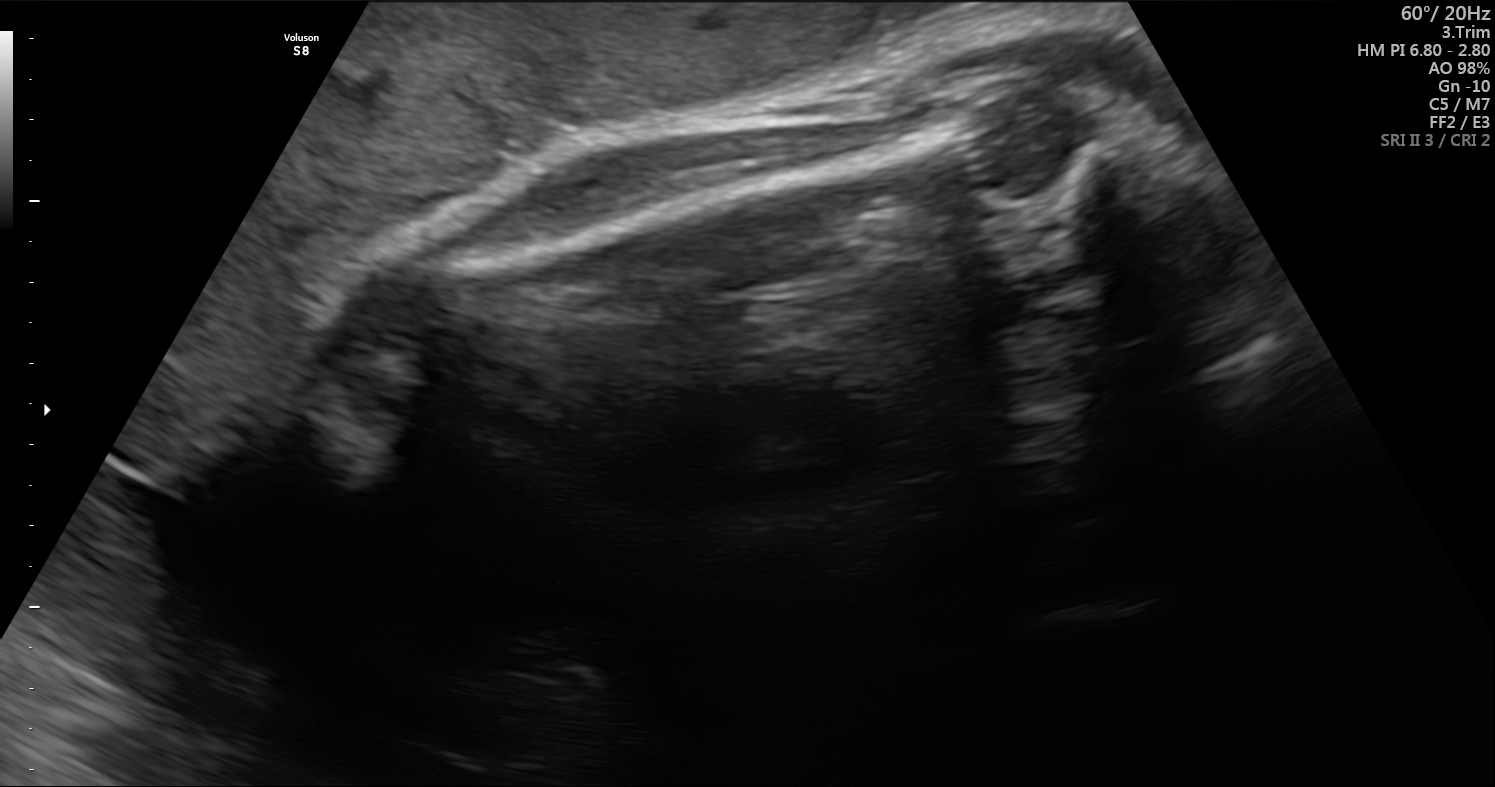
Identify the standard plane in this ultrasound image: fetal abdomen, fetal brain, fetal femur, fetal thorax, maternal cervix, or other. If it's fetal brain and one of the three standard brain planes (trans-thalamic, trans-cerebellum, trans-ventricular), name which.

Fetal femur